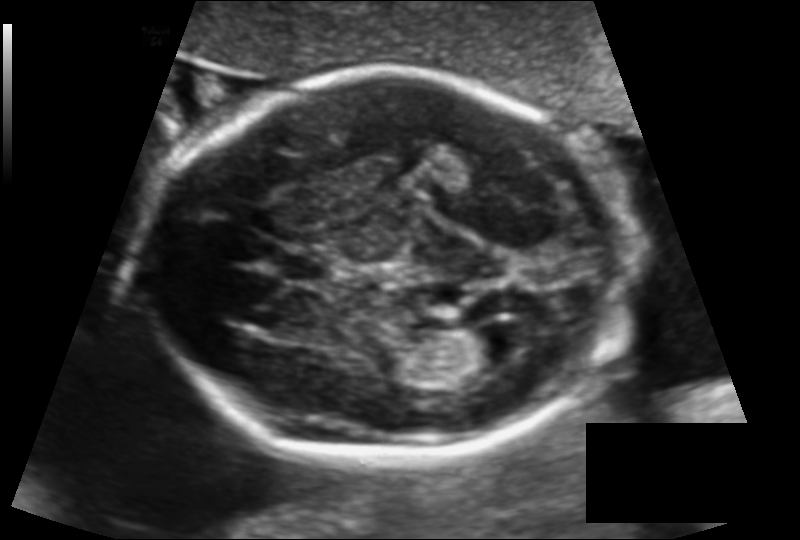
Measure the fetal head circumference shown in this ultrasound image. Image width: 103.5 mm.

Head circumference: 180.4 mm.